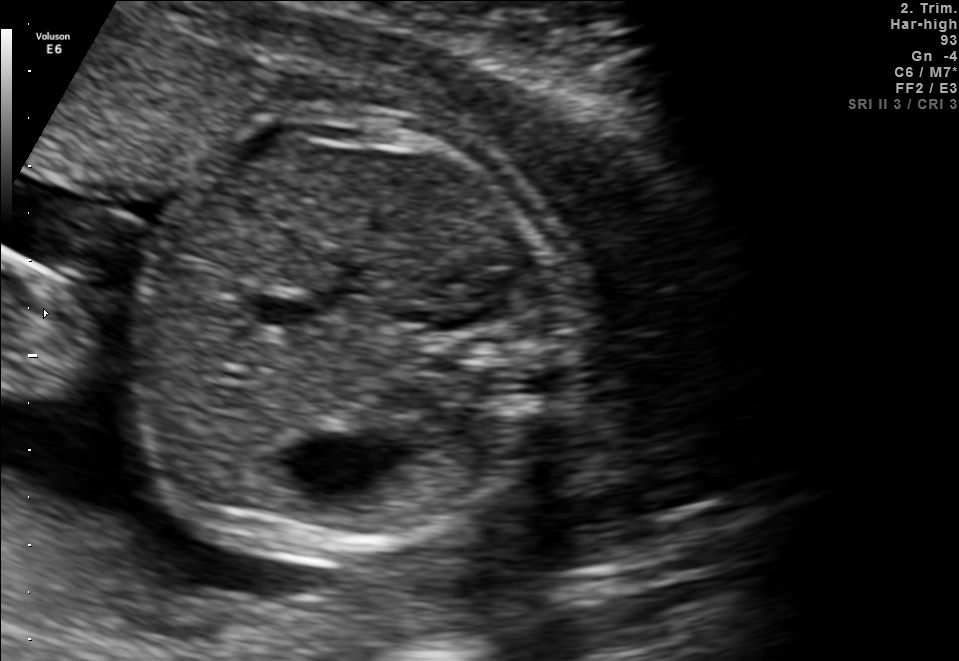
Which standard ultrasound plane is shown: fetal abdomen, fetal brain, fetal femur, fetal thorax, maternal cervix, or other? If it's fetal brain and one of the three standard brain planes (trans-thalamic, trans-cerebellum, trans-ventricular), name which.

Fetal abdomen